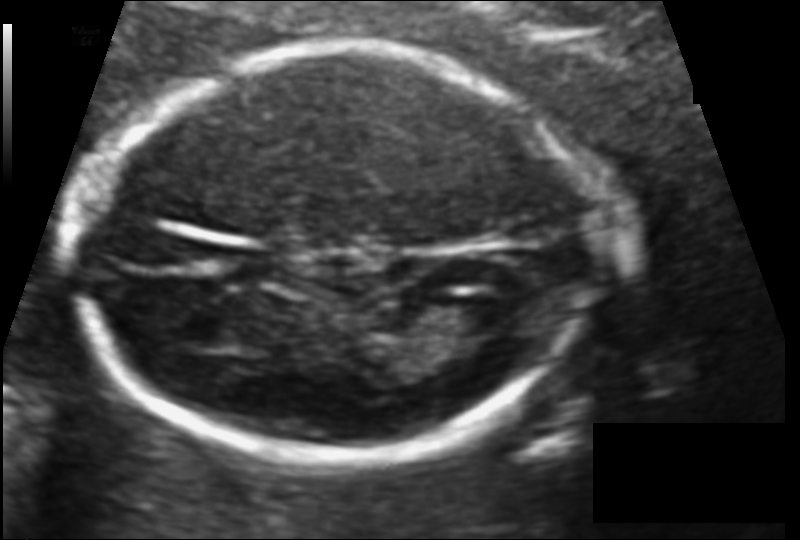
From this fetal ultrasound, estimate the head circumference (image width 81.3 mm).

Head circumference: 151.8 mm.